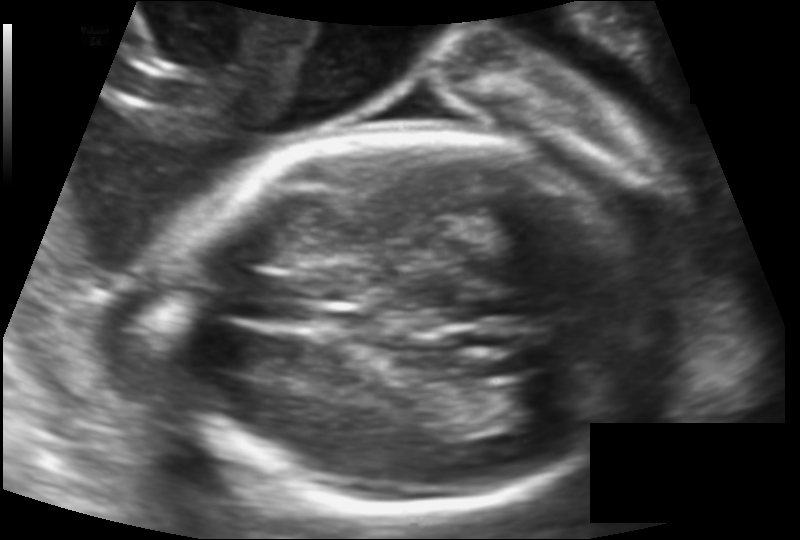
Fetal head ultrasound. Image width: 106.2 mm. Where is the fetal head?

Head bounding box: [170,129,655,515]